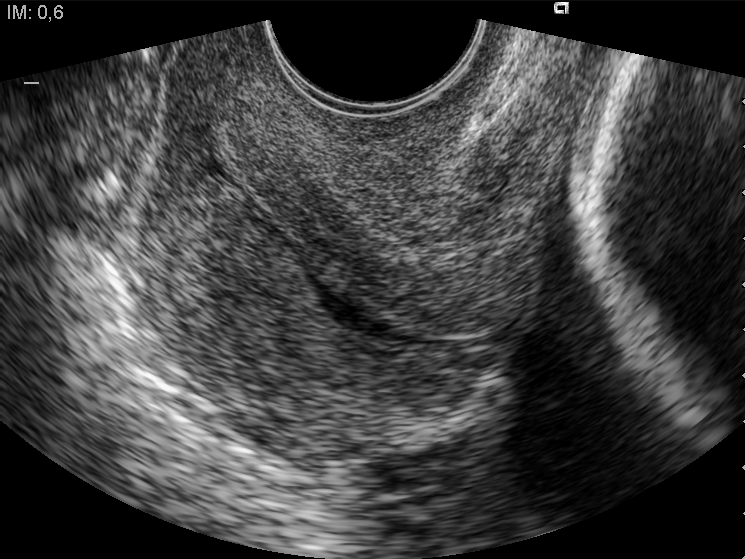
This is a 2D ultrasound frame. Does it show fetal abdomen, fetal brain, fetal femur, fetal thorax, maternal cervix, or other? If it's fetal brain and one of the three standard brain planes (trans-thalamic, trans-cerebellum, trans-ventricular), name which.

Maternal cervix